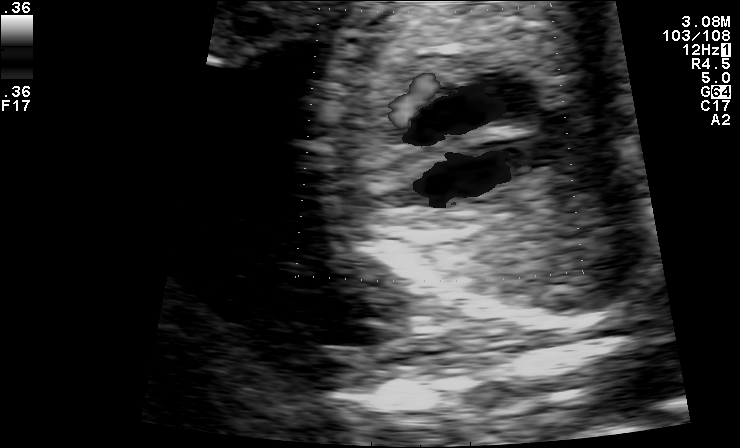
Identify the standard plane in this ultrasound image: fetal abdomen, fetal brain, fetal femur, fetal thorax, maternal cervix, or other. If it's fetal brain and one of the three standard brain planes (trans-thalamic, trans-cerebellum, trans-ventricular), name which.

Other